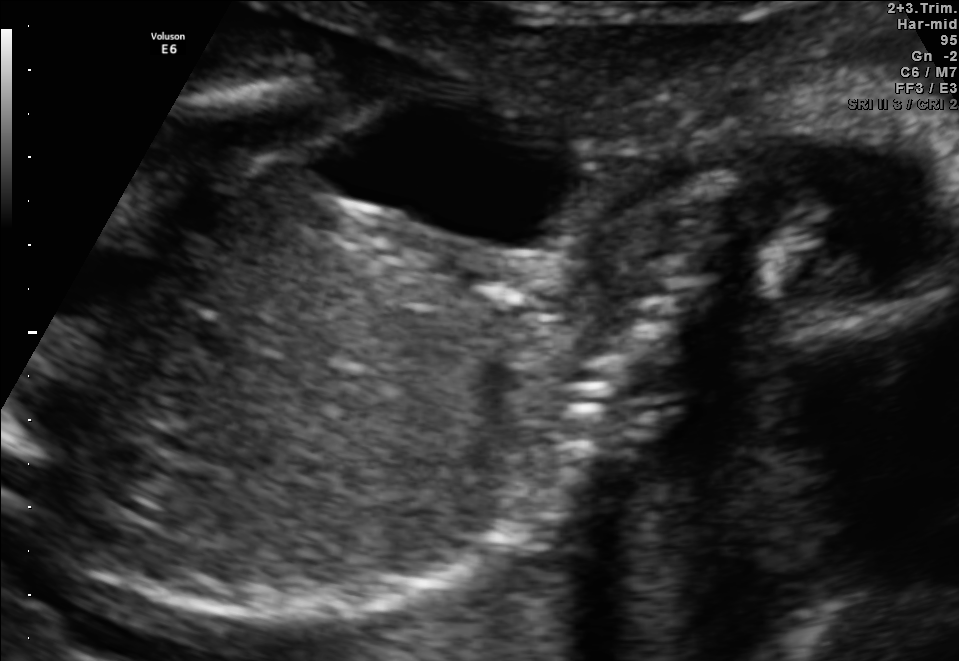
This is a 2D ultrasound frame. Does it show fetal abdomen, fetal brain, fetal femur, fetal thorax, maternal cervix, or other? If it's fetal brain and one of the three standard brain planes (trans-thalamic, trans-cerebellum, trans-ventricular), name which.

Other